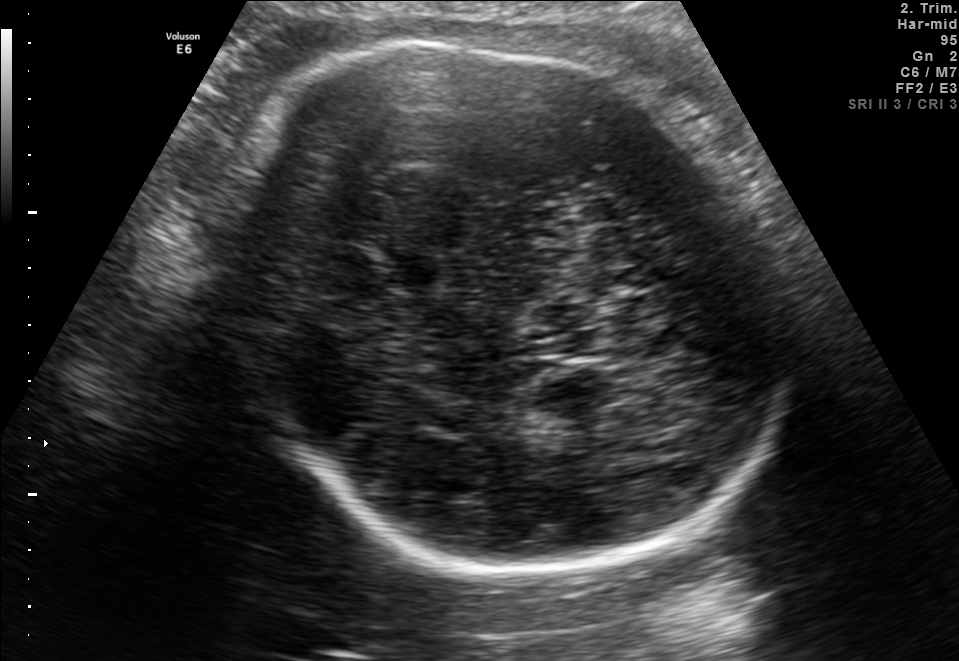
In this fetal brain, trans-thalamic plane, give the bounding box of the cavum septum pellucidum.

[370,242,450,296]